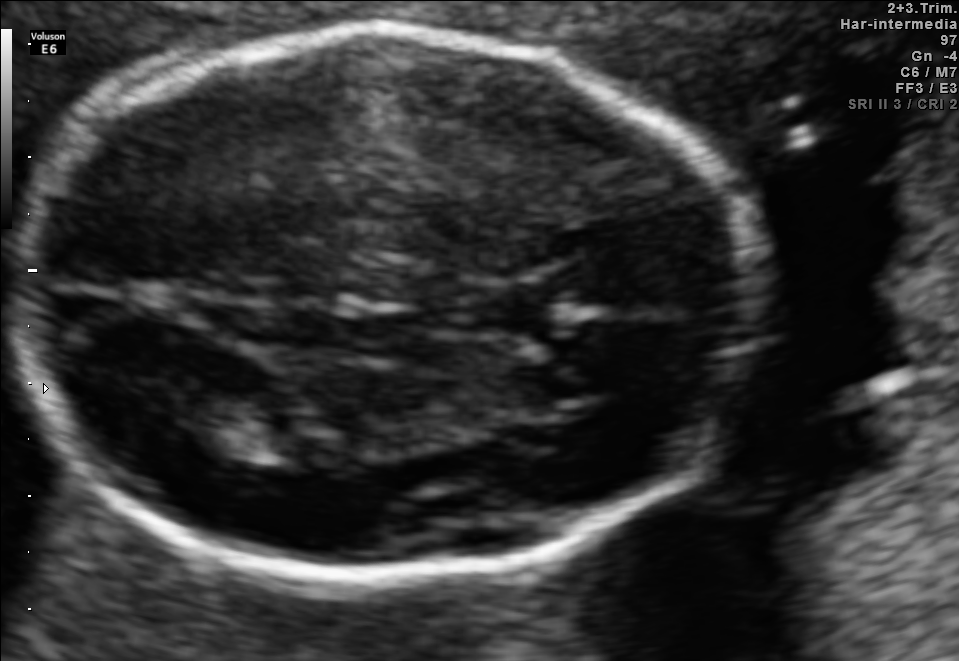
Fetal brain, trans-thalamic plane. Locate the lateral ventricle.

Lateral ventricle: [148,372,260,460]